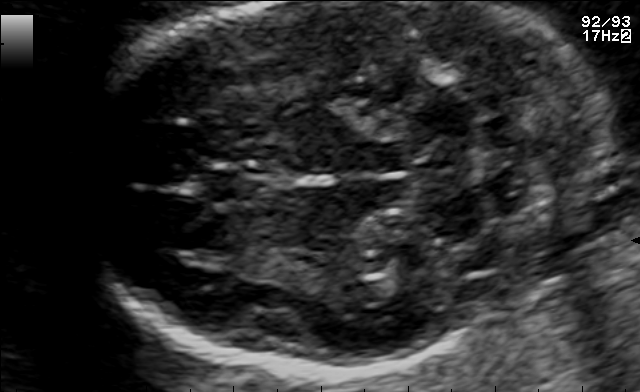
Fetal brain, trans-cerebellum plane. Give [x1,y1,x2,y2] bounding boxes for each visible structure among: fetal head, CSP, LV.

Head: [89,2,613,372]
CSP: [197,165,274,205]